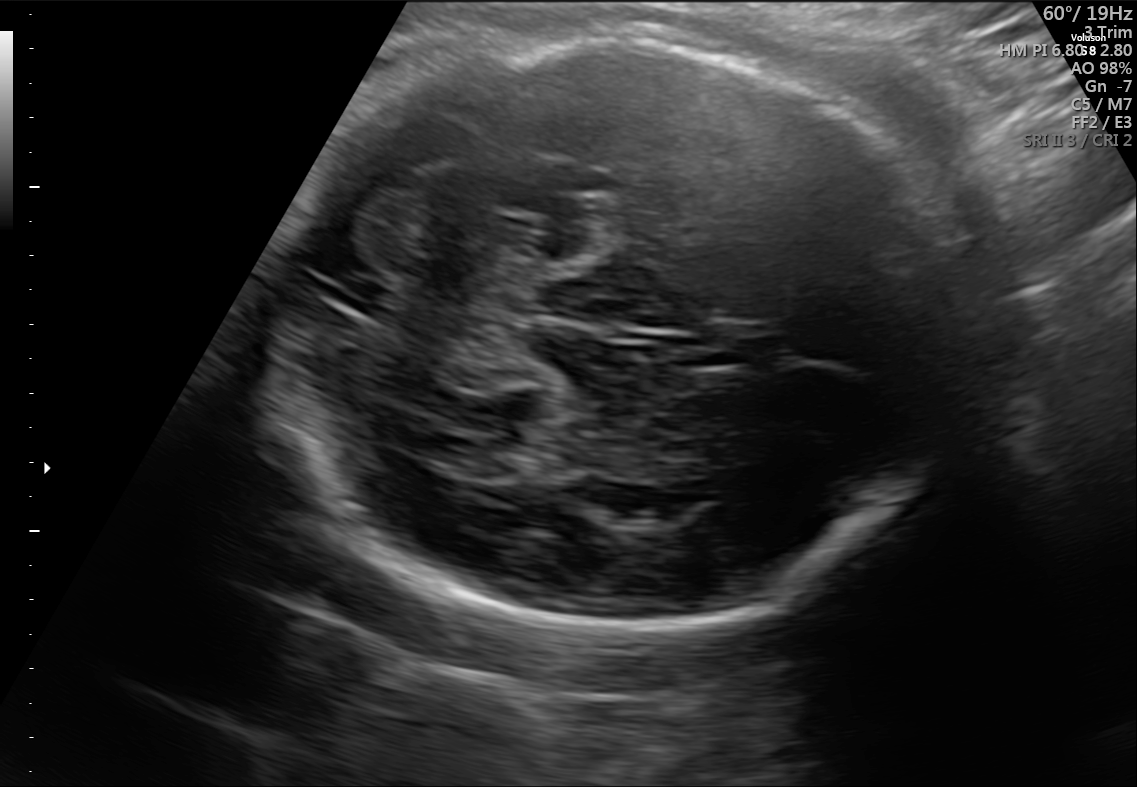
Fetal brain, trans-cerebellum plane. Where is the fetal head?

Head bounding box: [274,36,960,627]